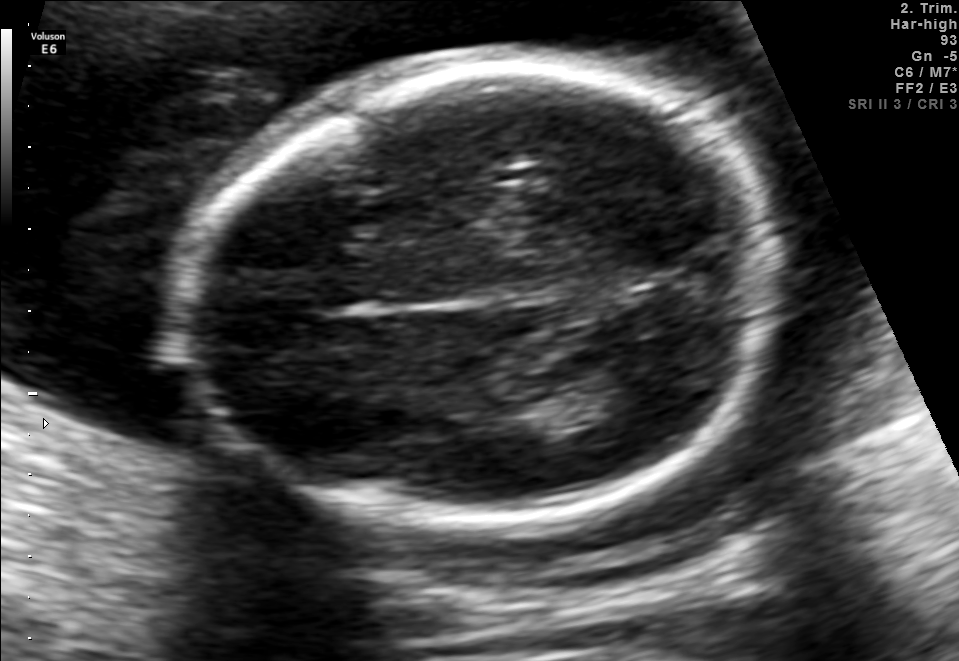
In this fetal brain, trans-thalamic plane, give bounding boxes for the head outline, cavum septum pellucidum (CSP), and lateral ventricle (LV), where visible.

Head: [183,64,782,521]
Lateral ventricle: [565,359,661,427]